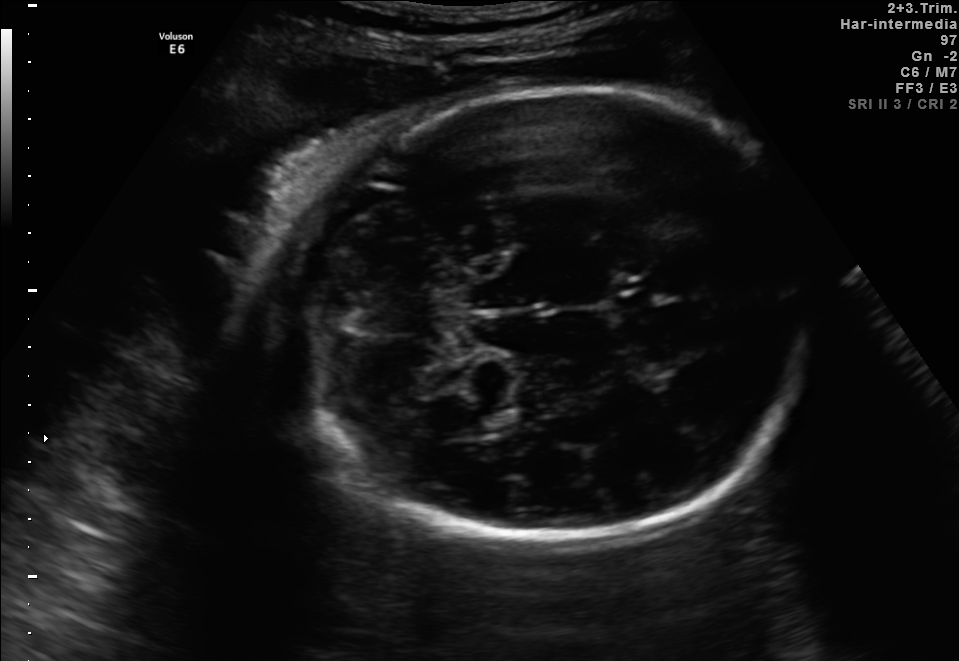
Fetal brain, trans-thalamic plane. Locate the fetal head.

Head: [288,91,815,544]